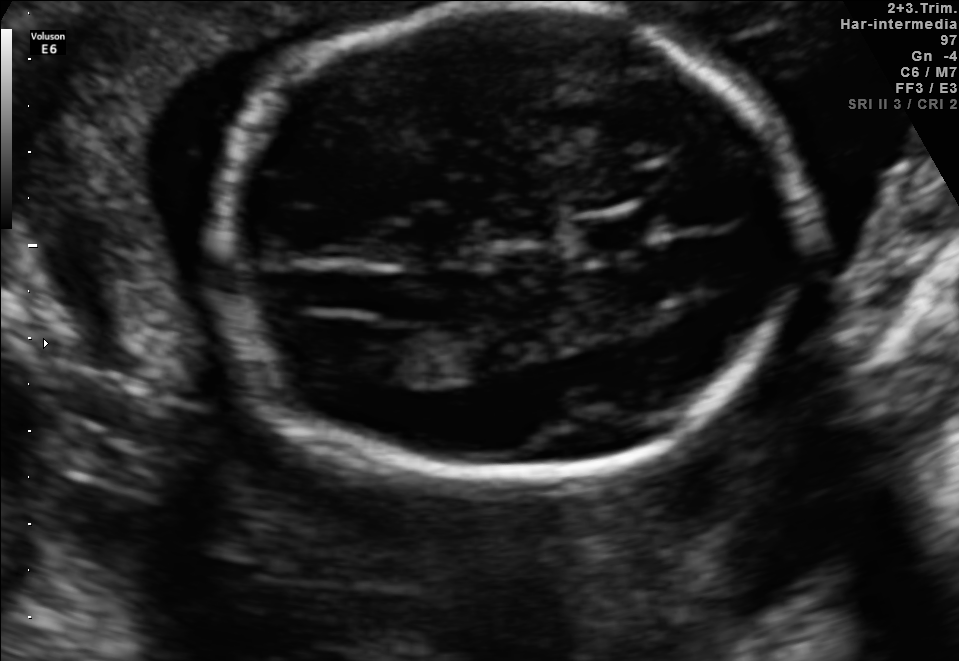
In this fetal brain, trans-ventricular plane, give the bounding box of the cavum septum pellucidum.

[557,196,674,270]